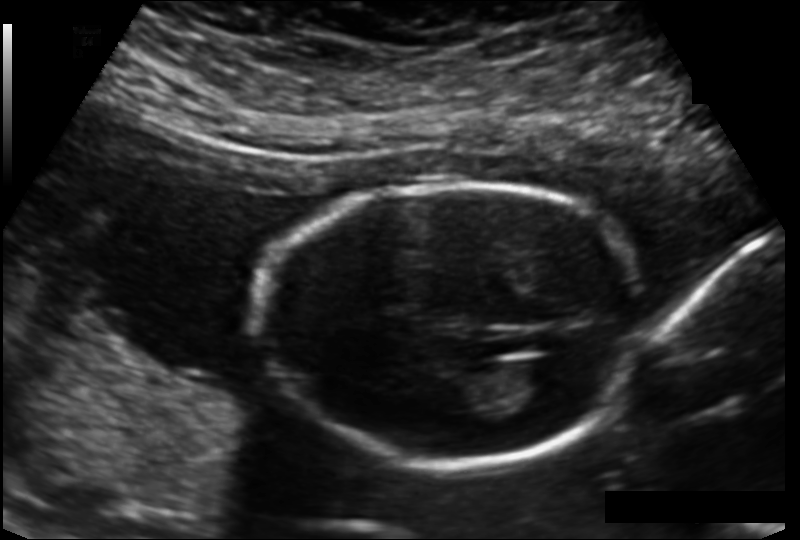
Measure the fetal head circumference shown in this ultrasound image. Image width: 107.7 mm.

Head circumference: 147.9 mm.